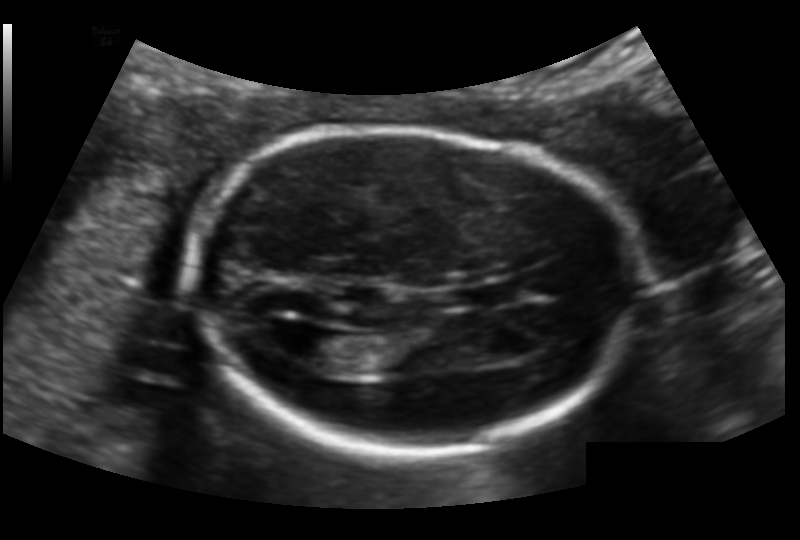
Fetal head ultrasound. Image width: 105.5 mm. Where is the fetal head?

Head bounding box: [185,127,638,451]